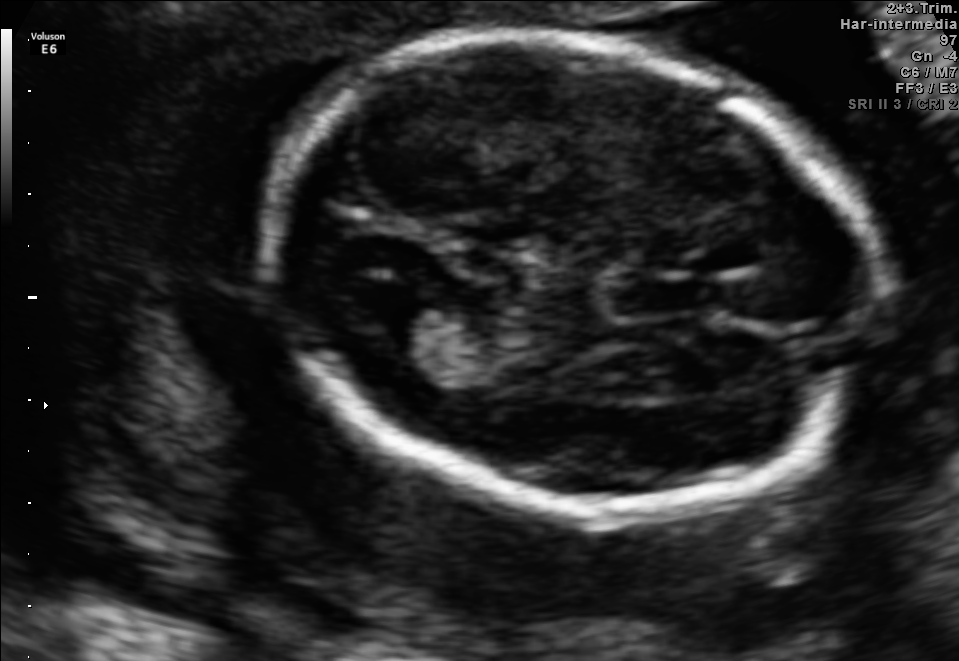
Fetal brain, trans-ventricular plane. Locate the fetal head.

Head: [251,23,888,528]